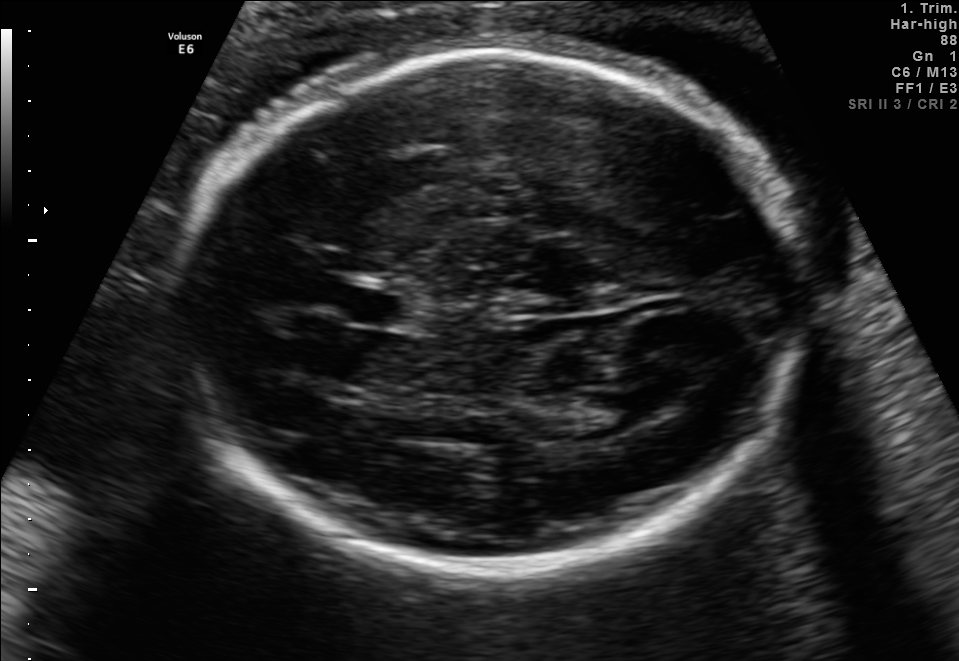
Fetal brain, trans-thalamic plane. Where is the fetal head?

Head bounding box: [180,54,819,573]